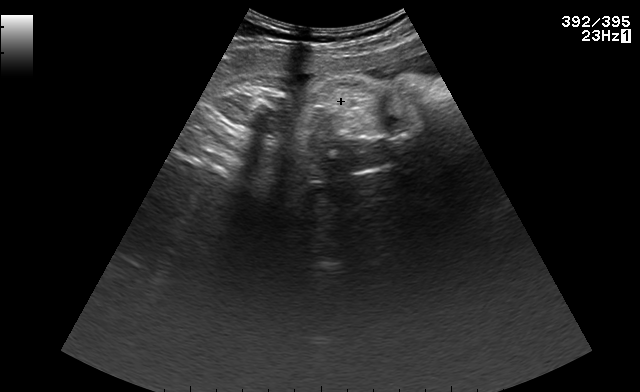
Classify this ultrasound image as one of these — fetal abdomen, fetal brain, fetal femur, fetal thorax, maternal cervix, or other. If it's fetal brain and one of the three standard brain planes (trans-thalamic, trans-cerebellum, trans-ventricular), name which.

Other